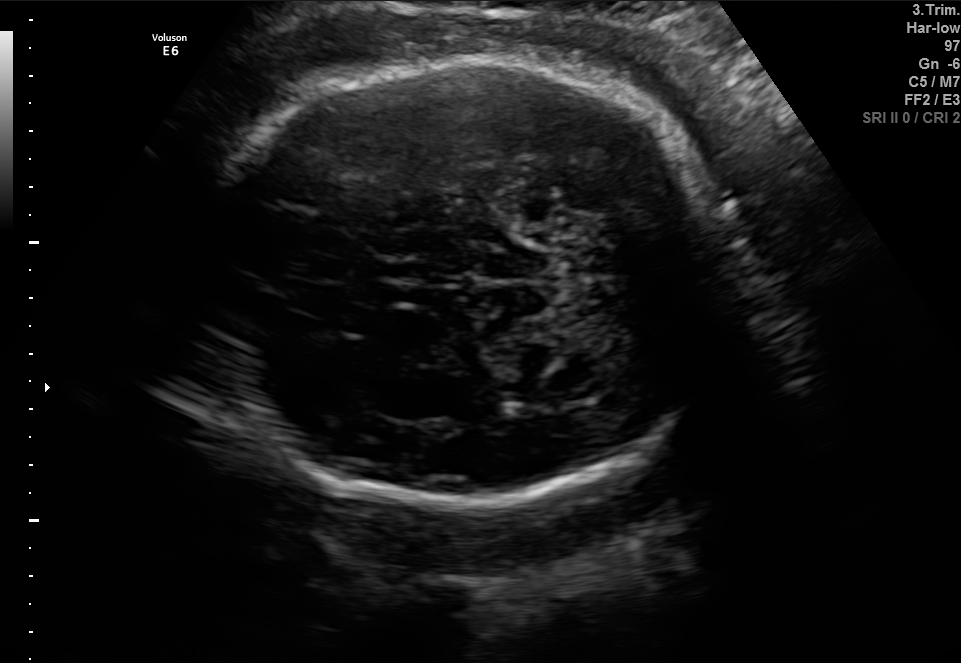
Fetal brain, trans-cerebellum plane. Locate the fetal head.

Head: [192,59,729,506]